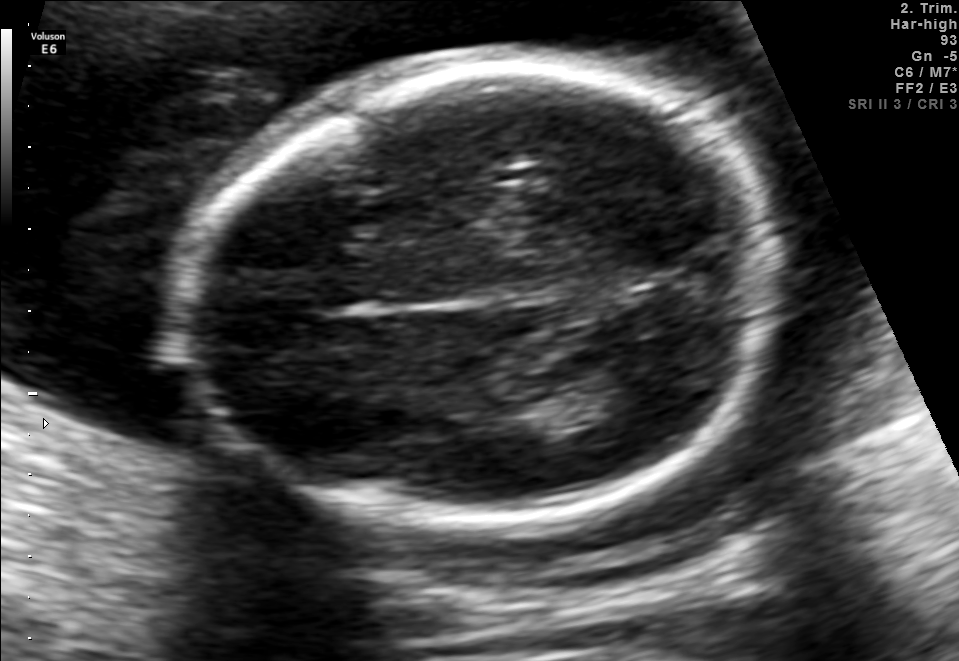
Fetal brain, trans-thalamic plane. Where is the lateral ventricle?

Lateral ventricle bounding box: [565,359,661,427]